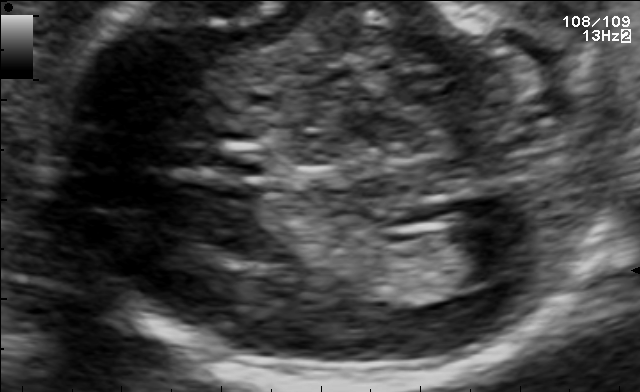
In this fetal brain, trans-ventricular plane, give bounding boxes for the cavum septum pellucidum (CSP) and lateral ventricle (LV), where visible.

CSP: [164,134,276,192]
Lateral ventricle: [440,209,552,288]